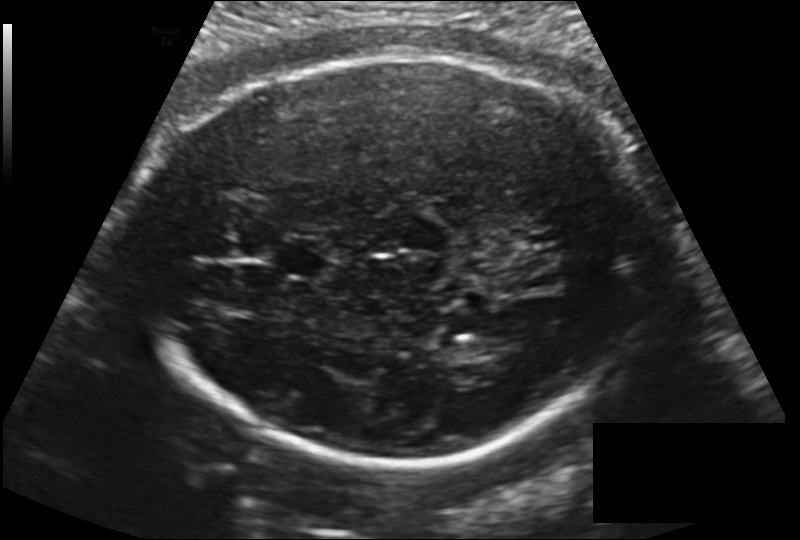
Fetal head ultrasound. Image width: 144.8 mm. Locate the fetal head and, if visible, the cavum septum pellucidum (CSP) and lateral ventricle (LV). Give bounding boxes as [x1,y1,x2,y2].

Head: [134,58,657,464]
CSP: [274,237,336,279]